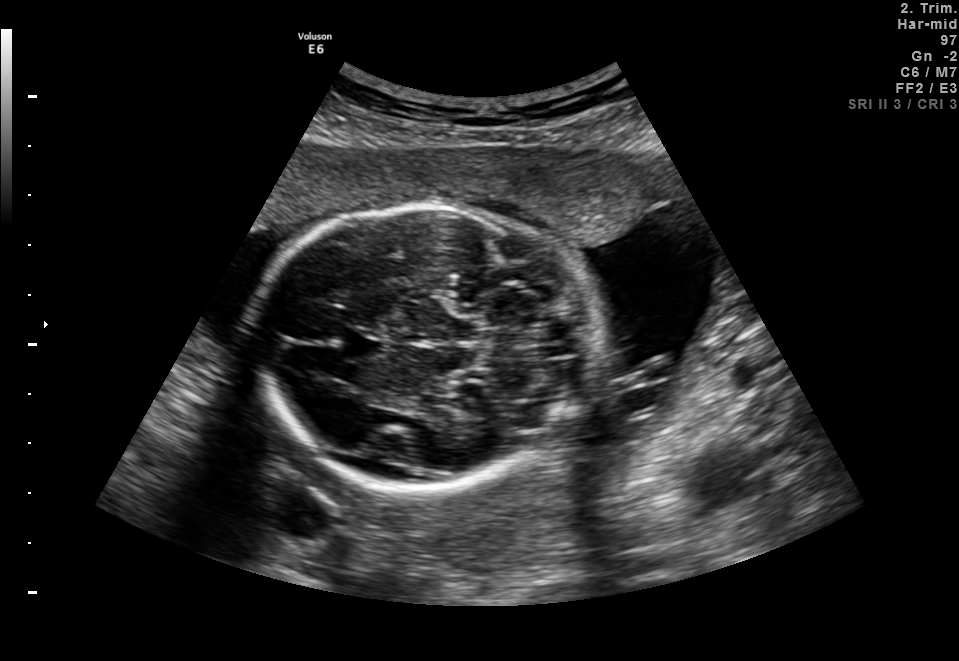
In this fetal brain, trans-cerebellum plane, give the bounding box of the fetal head.

[254,202,595,491]